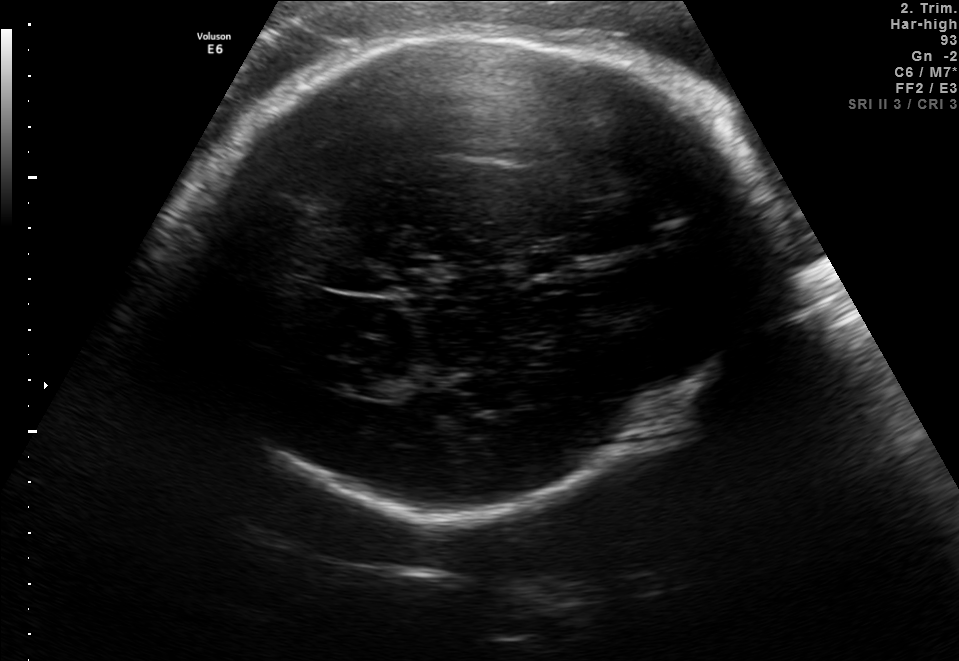
Fetal brain, trans-thalamic plane. Where is the fetal head?

Head bounding box: [188,35,759,514]